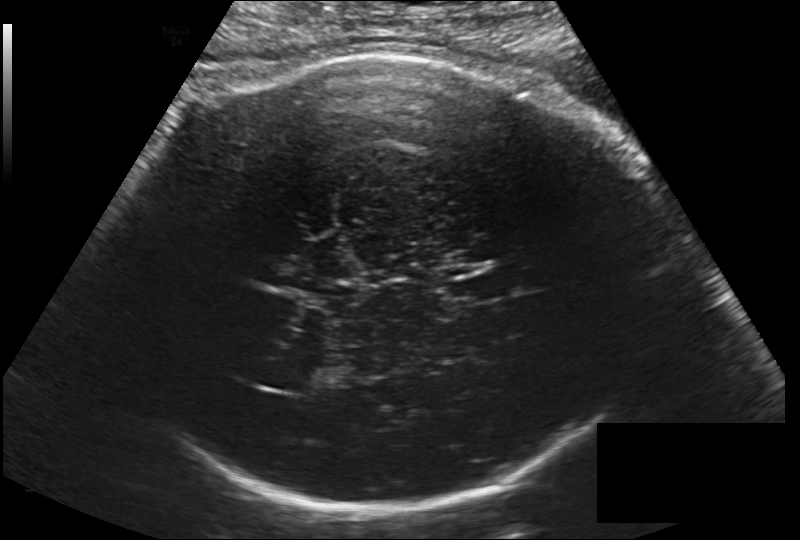
Fetal head ultrasound. Image width: 162.2 mm. Locate the fetal head.

Head: [113,50,658,508]